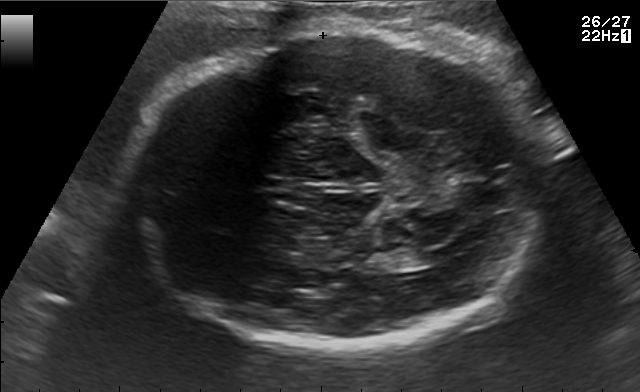
In this fetal brain, trans-ventricular plane, give the bounding box of the fetal head.

[125,28,554,354]